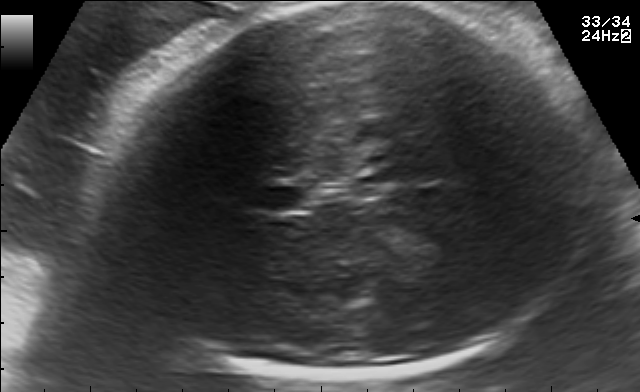
In this fetal brain, trans-thalamic plane, give the bounding box of the fetal head.

[106,3,589,381]